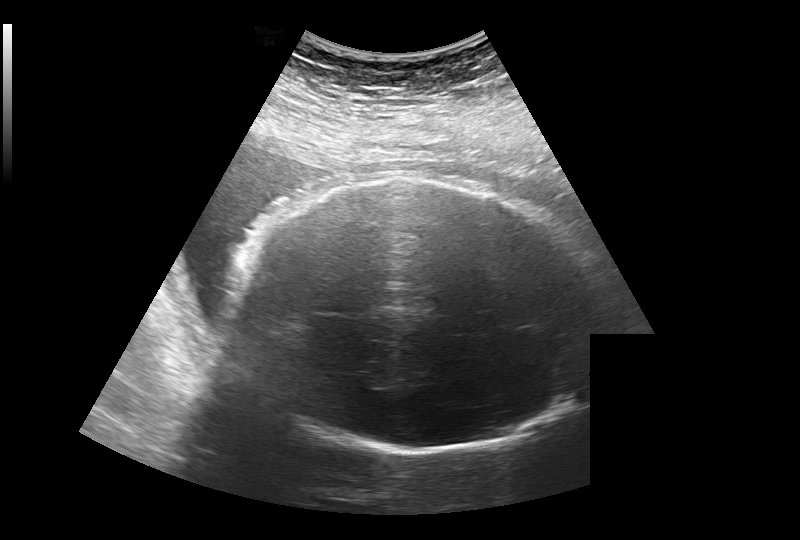
In this fetal head ultrasound, give bounding boxes for the head outline, cavum septum pellucidum (CSP), and lateral ventricle (LV), where visible. Image width: 246.2 mm.

Head: [225,179,606,453]